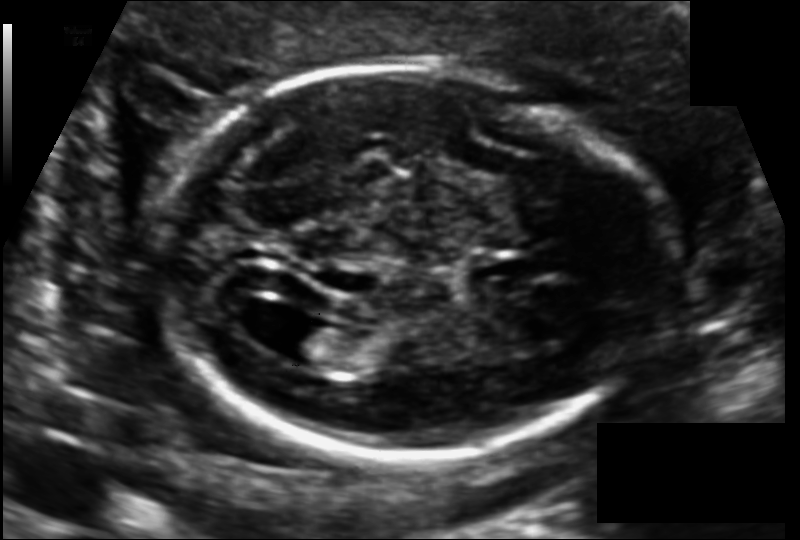
Fetal head ultrasound. Image width: 94.6 mm. Where is the fetal head?

Head bounding box: [157,65,668,455]